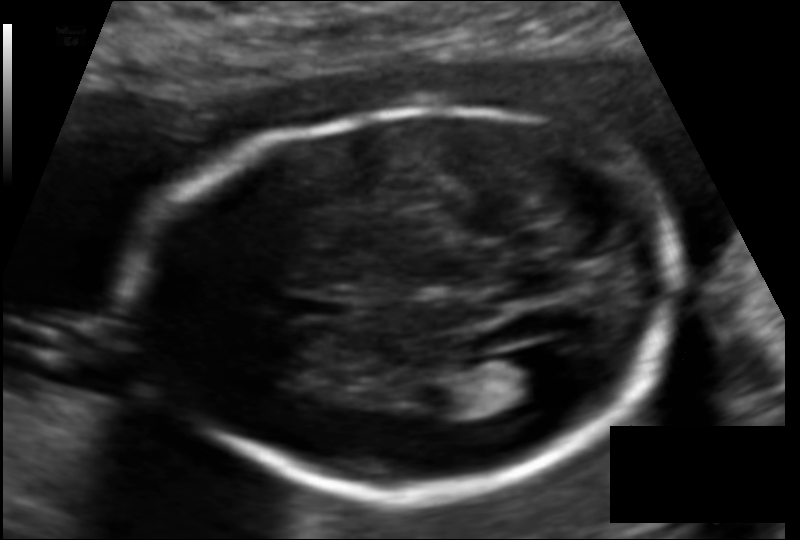
Fetal head ultrasound. Image width: 91.1 mm. Where is the lateral ventricle?

Lateral ventricle bounding box: [481,344,561,413]